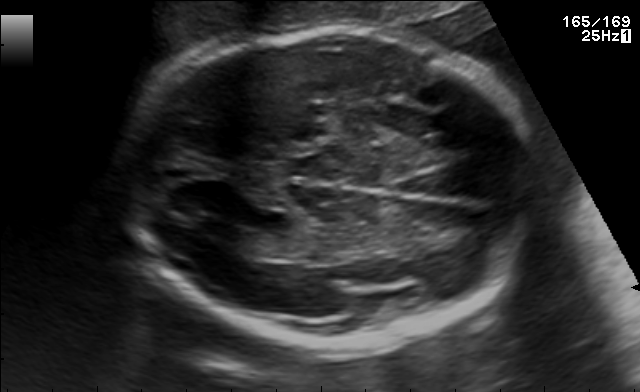
Fetal brain, trans-ventricular plane. Where is the fetal head?

Head bounding box: [118,24,550,355]